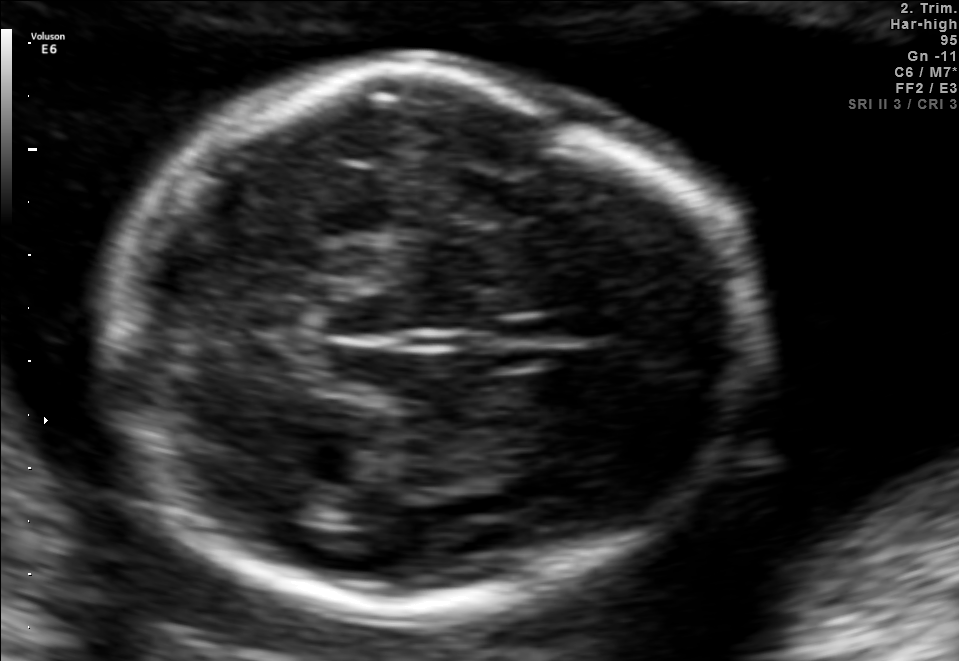
Classify this ultrasound image as one of these — fetal abdomen, fetal brain, fetal femur, fetal thorax, maternal cervix, or other. If it's fetal brain and one of the three standard brain planes (trans-thalamic, trans-cerebellum, trans-ventricular), name which.

Fetal brain (trans-thalamic plane)